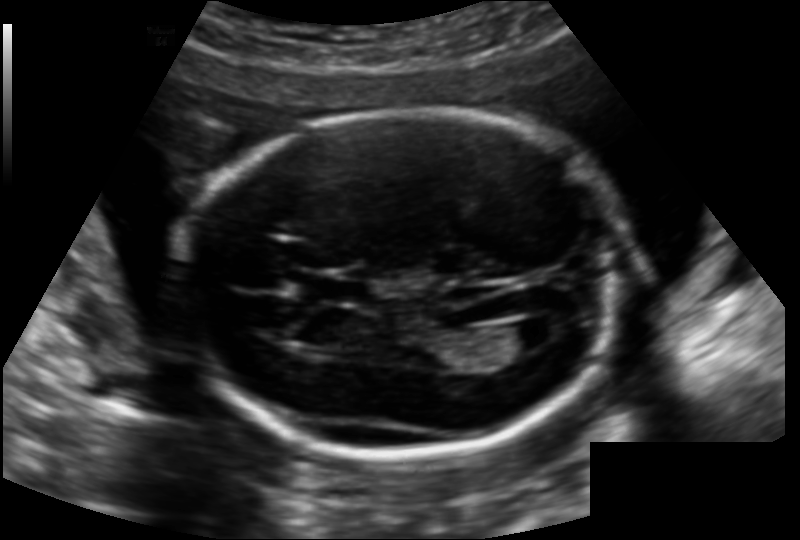
In this fetal head ultrasound, give the bounding box of the lateral ventricle. Image width: 113.4 mm.

[497,313,556,357]